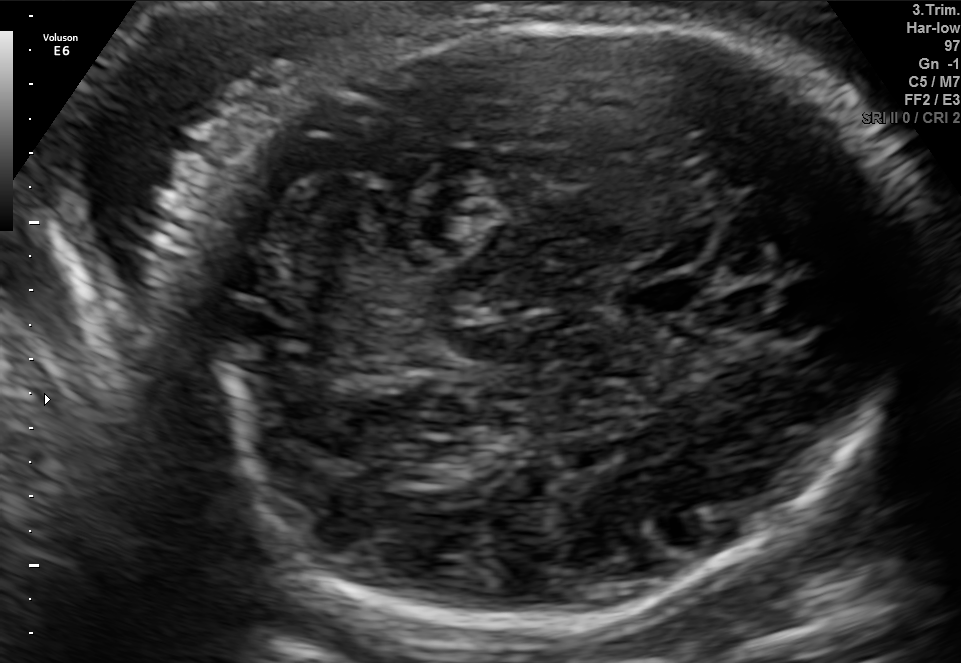
In this fetal brain, trans-cerebellum plane, give the bounding box of the fetal head.

[201,18,918,623]